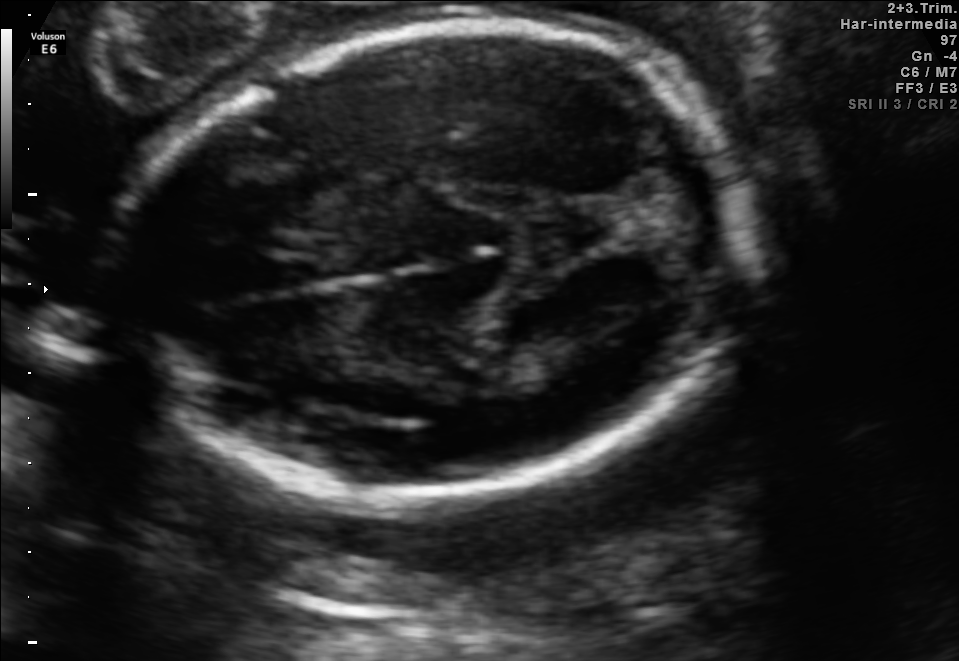
In this fetal brain, trans-thalamic plane, give bounding boxes for the head outline, cavum septum pellucidum (CSP), and lateral ventricle (LV), where visible.

Head: [122,26,747,511]